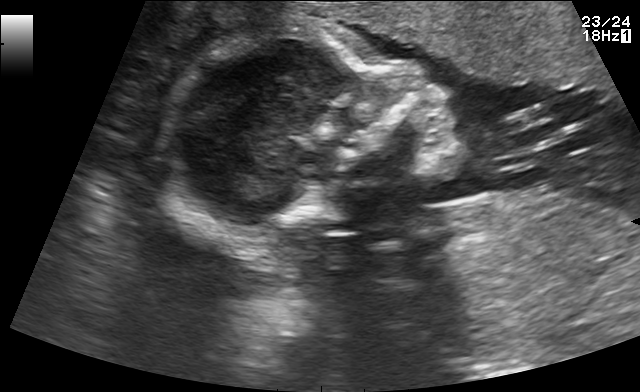
Classify this ultrasound image as one of these — fetal abdomen, fetal brain, fetal femur, fetal thorax, maternal cervix, or other. If it's fetal brain and one of the three standard brain planes (trans-thalamic, trans-cerebellum, trans-ventricular), name which.

Other